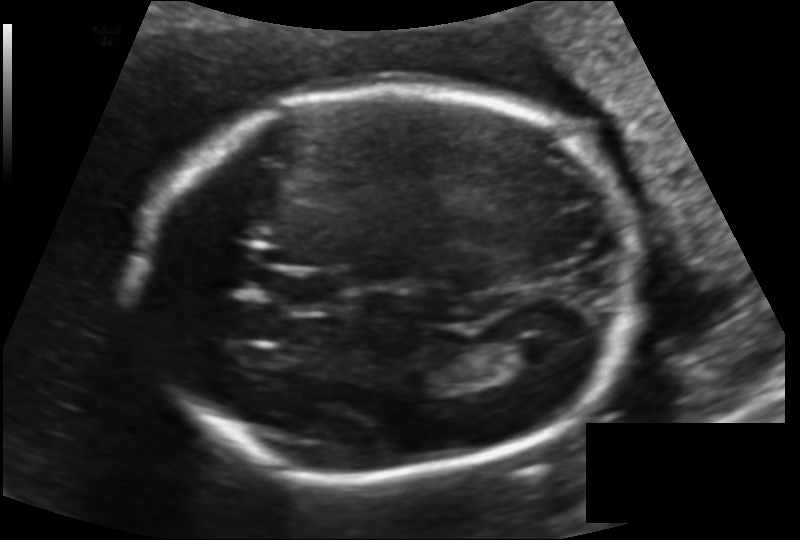
Fetal head ultrasound. Image width: 115.0 mm. Locate the fetal head and, if visible, the cavum septum pellucidum (CSP) and lateral ventricle (LV). Give bounding boxes as [x1,y1,x2,y2].

Head: [142,88,642,473]
CSP: [270,270,347,313]
Lateral ventricle: [501,330,560,373]